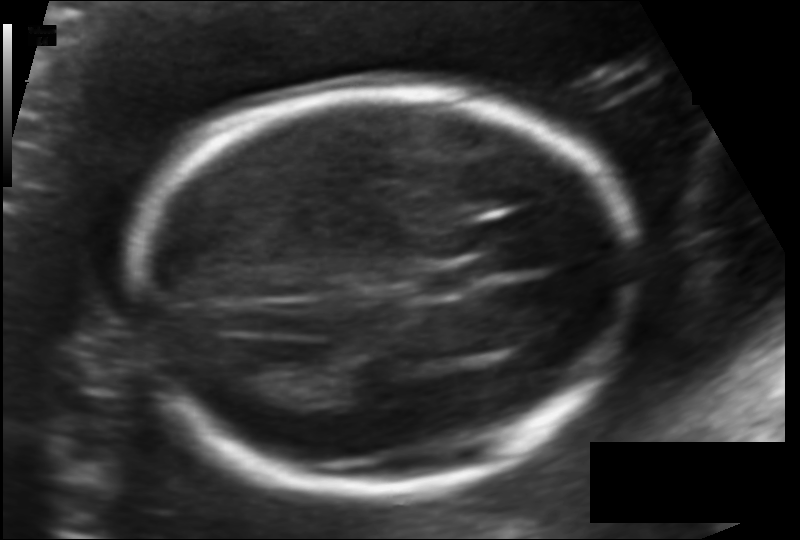
Fetal head ultrasound. Image width: 99.3 mm. Locate the fetal head and, if visible, the cavum septum pellucidum (CSP) and lateral ventricle (LV). Give bounding boxes as [x1,y1,x2,y2].

Head: [133,88,636,488]
CSP: [412,262,481,302]
Lateral ventricle: [219,351,297,404]